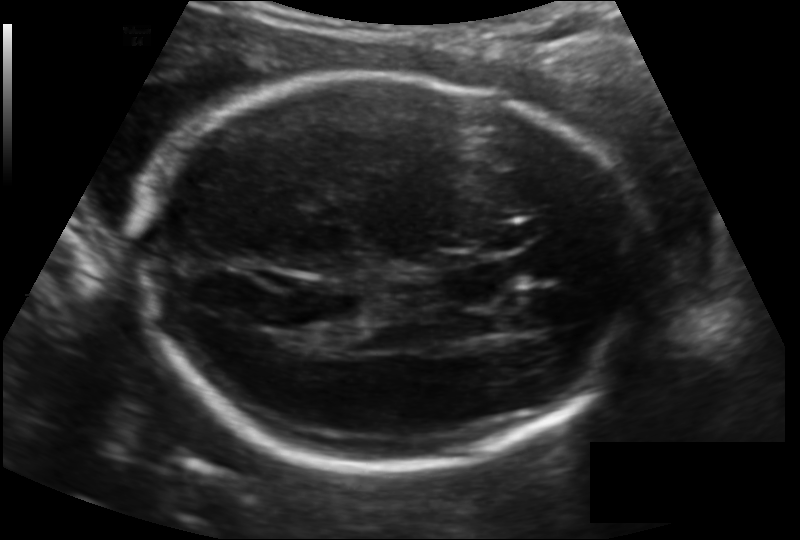
In this fetal head ultrasound, give the bounding box of the fetal head. Image width: 118.2 mm.

[141,76,641,469]